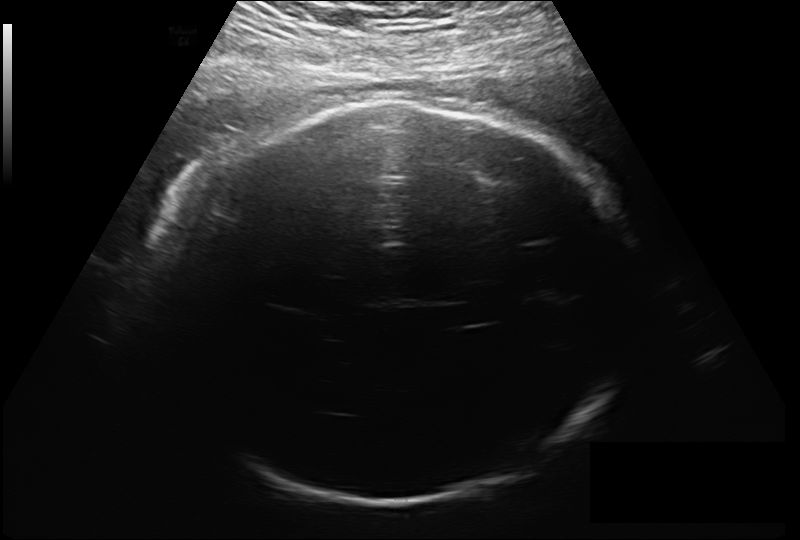
In this fetal head ultrasound, give the bounding box of the fetal head. Image width: 170.5 mm.

[164,100,629,506]